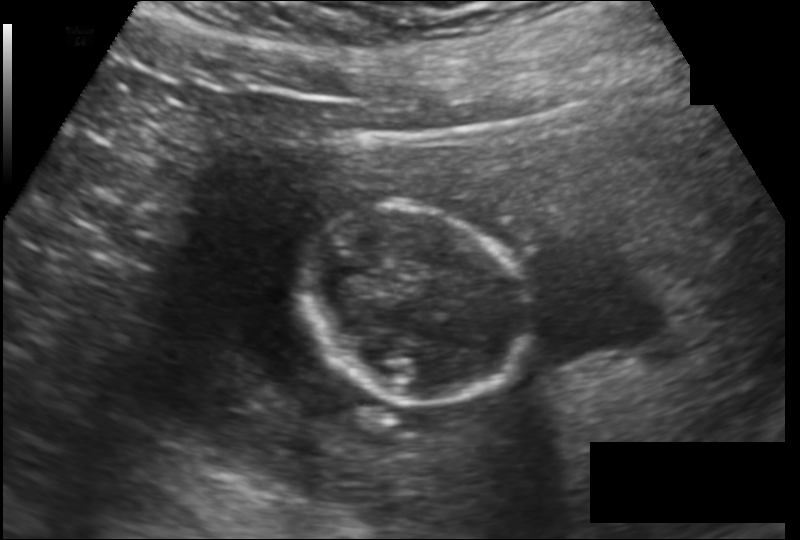
Fetal head ultrasound. Image width: 119.2 mm. Locate the fetal head and, if visible, the cavum septum pellucidum (CSP) and lateral ventricle (LV). Give bounding boxes as [x1,y1,x2,y2].

Head: [299,203,527,405]